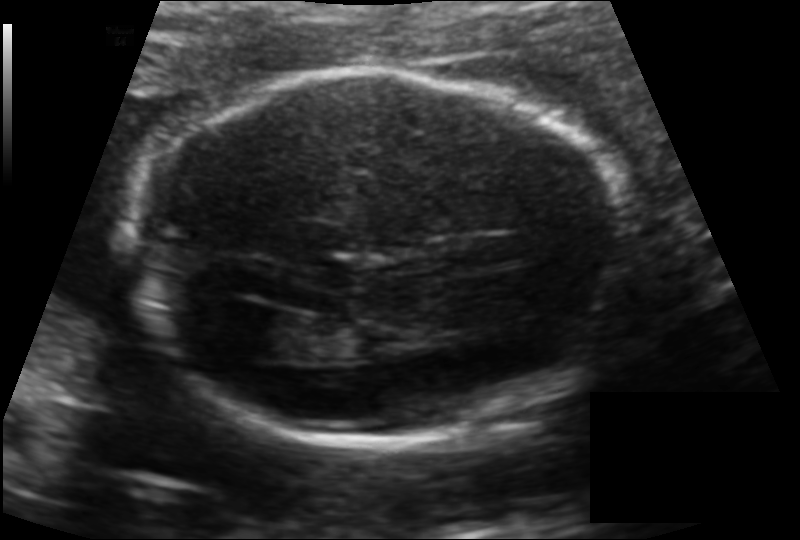
Fetal head ultrasound. Image width: 107.1 mm. Locate the lateral ventricle.

Lateral ventricle: [223,308,299,358]